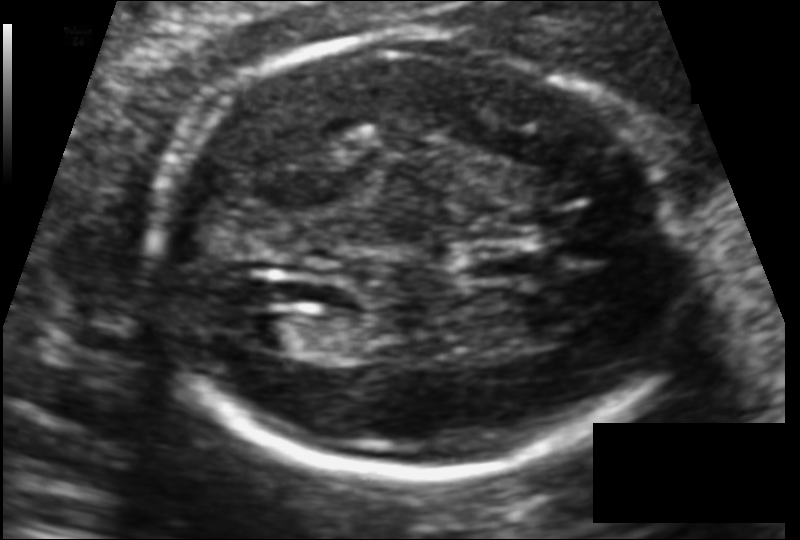
Fetal head ultrasound. Image width: 88.1 mm. Locate the fetal head.

Head: [146,33,689,477]